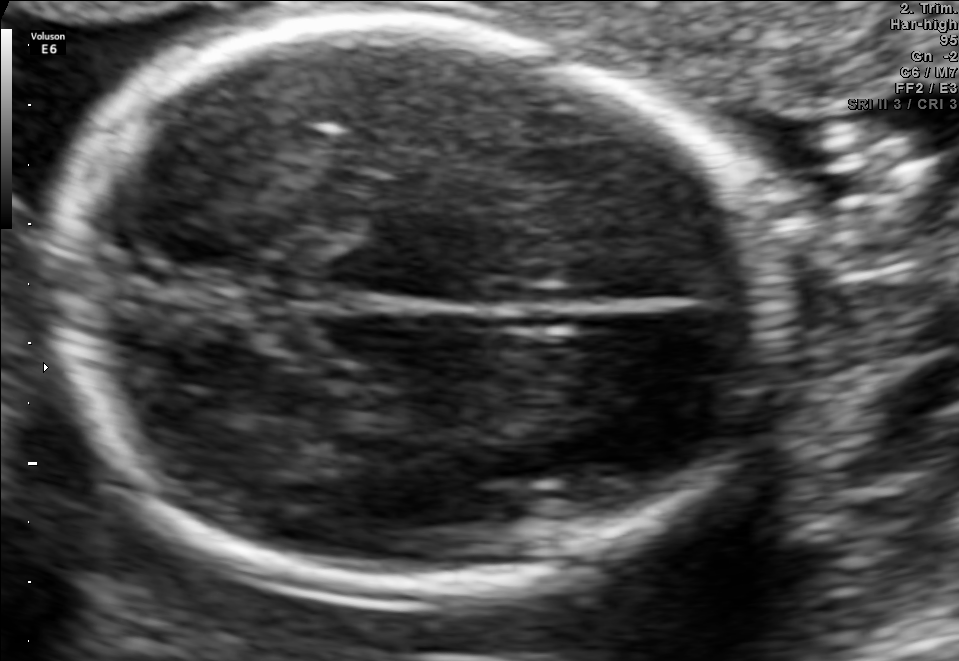
Fetal brain, trans-thalamic plane. Locate the fetal head and, if visible, the cavum septum pellucidum (CSP) and lateral ventricle (LV). Give bounding boxes as [x1,y1,x2,y2].

Head: [52,23,759,586]